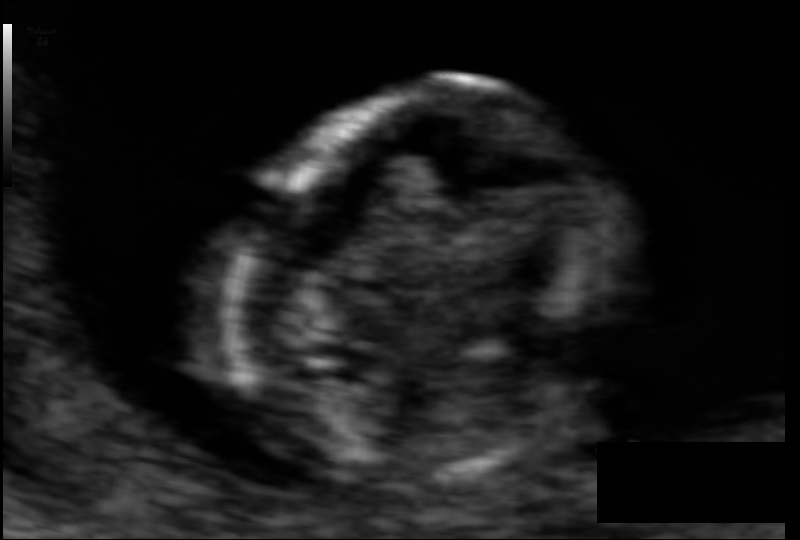
Estimate the fetal head circumference from this 2D ultrasound.

Head circumference: 69.9 mm (image width 44.4 mm).